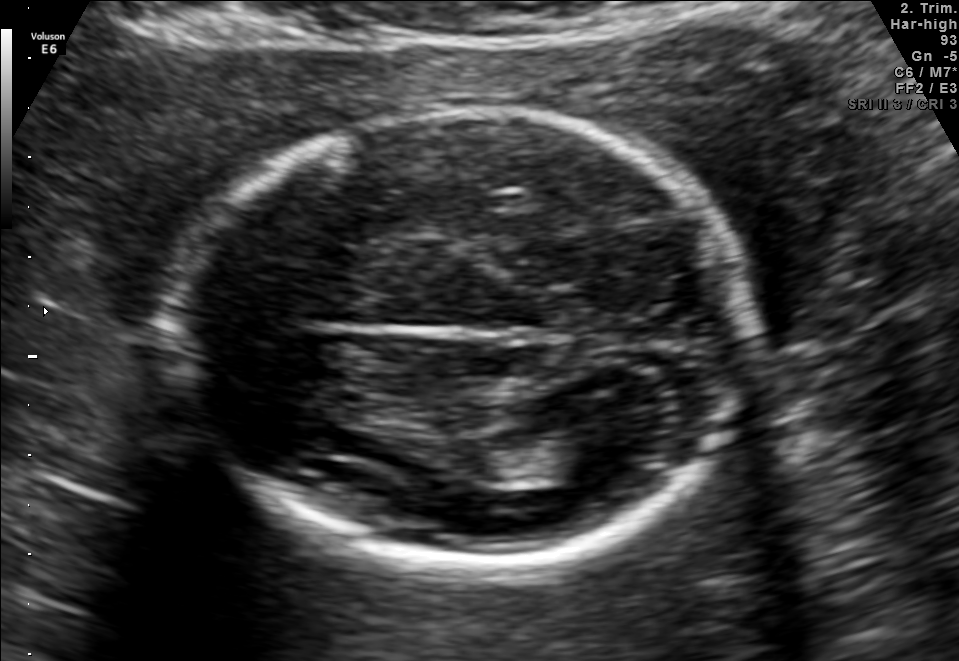
Fetal brain, trans-thalamic plane. Where is the lateral ventricle?

Lateral ventricle bounding box: [520,427,635,489]